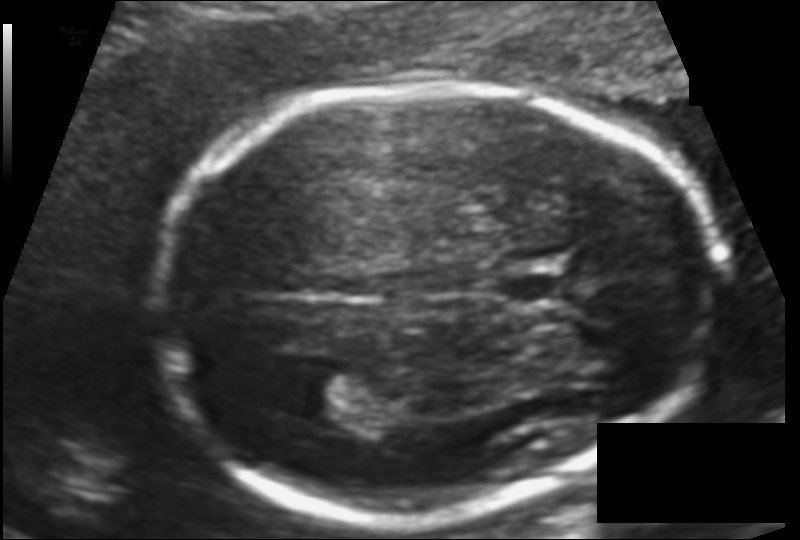
Fetal head ultrasound. Image width: 87.8 mm. Where is the fetal head?

Head bounding box: [152,84,717,521]